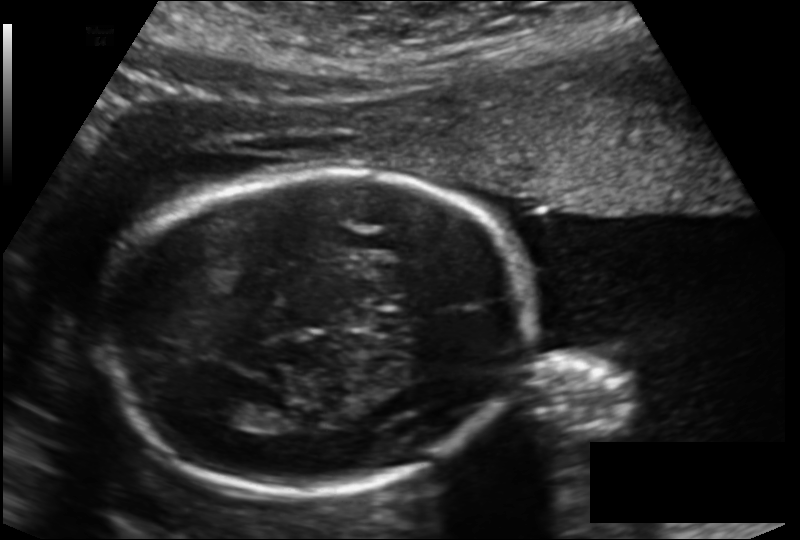
From this fetal ultrasound, estimate the head circumference (image width 123.8 mm).

Head circumference: 183.0 mm.